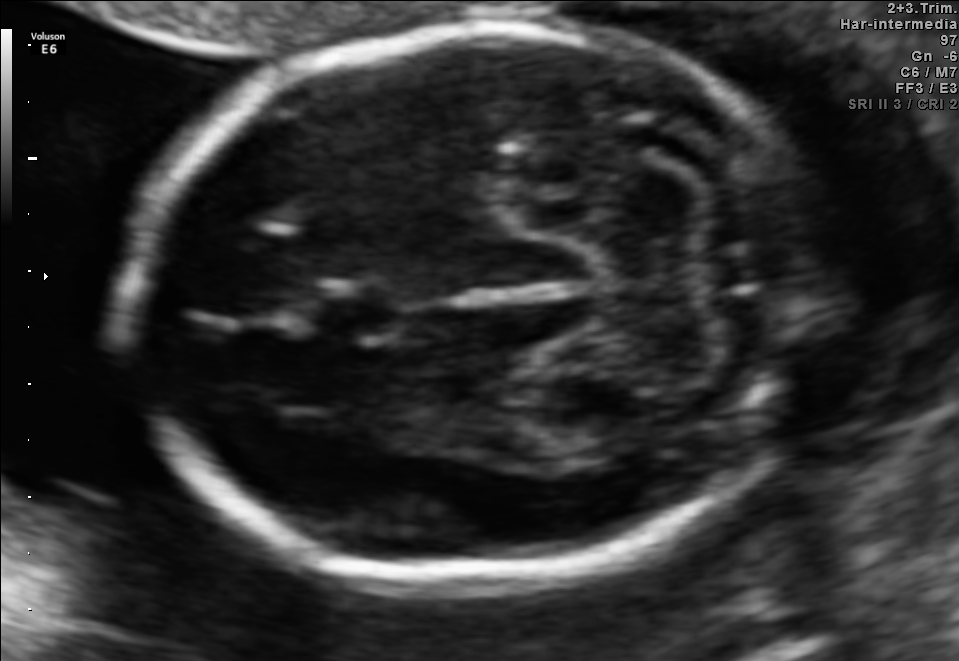
In this fetal brain, trans-cerebellum plane, give the bounding box of the fetal head.

[124,20,817,583]